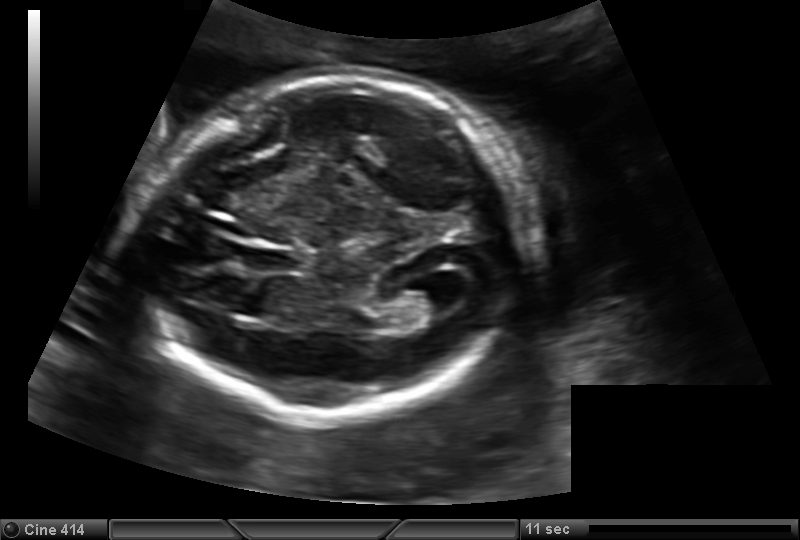
In this fetal head ultrasound, give the bounding box of the lateral ventricle. Image width: 120.0 mm.

[394,273,457,326]